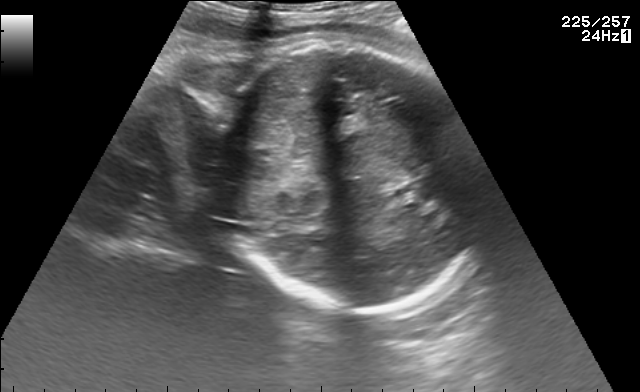
Classify this ultrasound image as one of these — fetal abdomen, fetal brain, fetal femur, fetal thorax, maternal cervix, or other. If it's fetal brain and one of the three standard brain planes (trans-thalamic, trans-cerebellum, trans-ventricular), name which.

Fetal brain